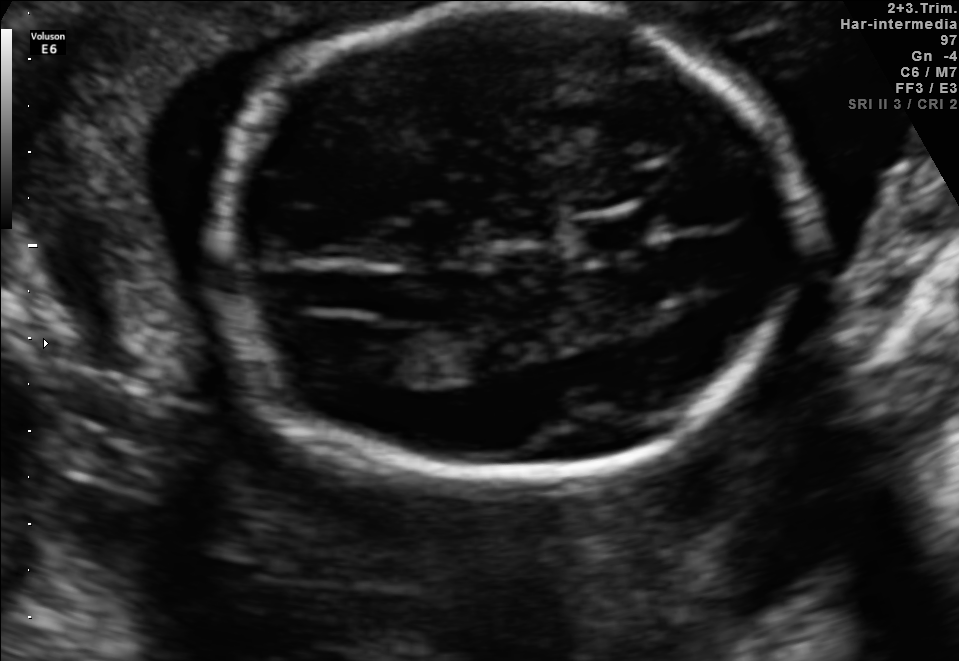
In this fetal brain, trans-ventricular plane, give the bounding box of the lateral ventricle.

[334,328,420,379]